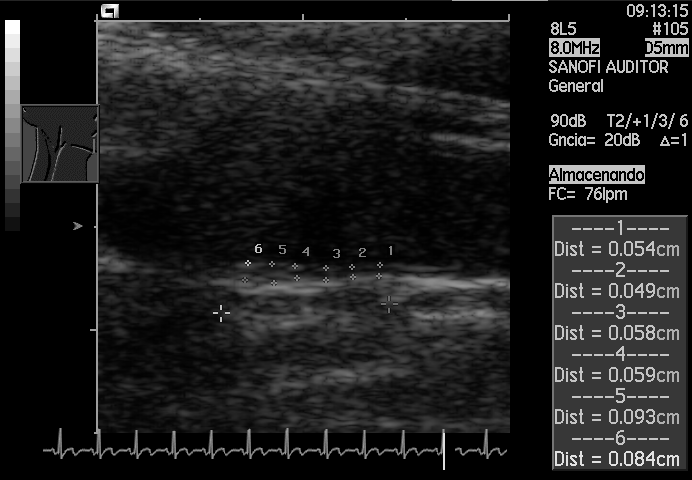
This is a 2D ultrasound frame. Does it show fetal abdomen, fetal brain, fetal femur, fetal thorax, maternal cervix, or other? If it's fetal brain and one of the three standard brain planes (trans-thalamic, trans-cerebellum, trans-ventricular), name which.

Other